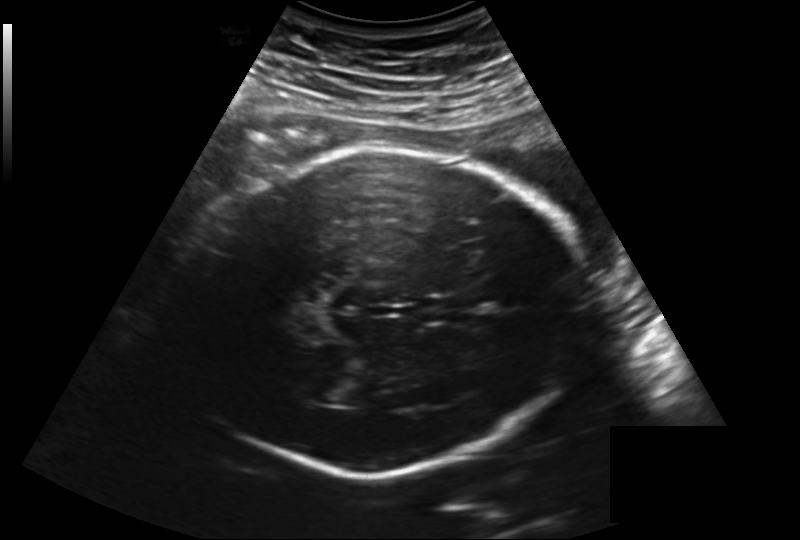
Fetal head ultrasound. Image width: 175.2 mm. Locate the lateral ventricle.

Lateral ventricle: [305,373,352,402]